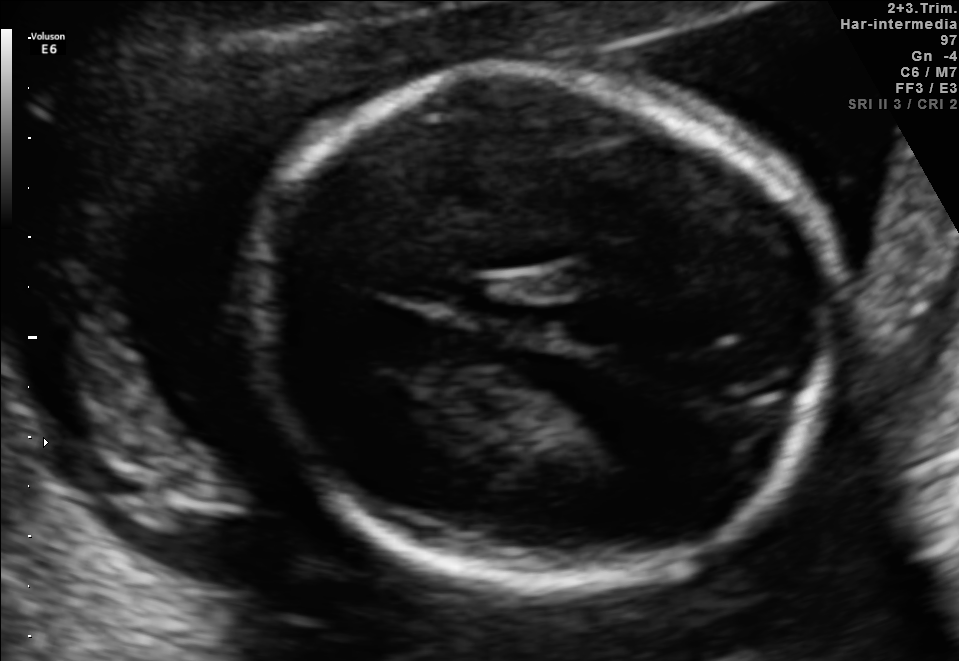
Fetal brain, trans-thalamic plane. Give [x1,y1,x2,y2] bounding boxes for each visible structure among: fetal head, CSP, LV.

Head: [250,61,831,582]